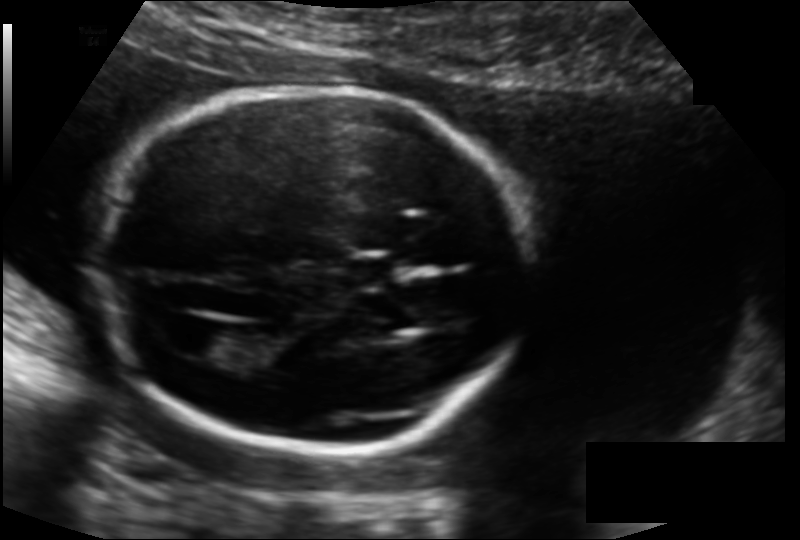
Fetal head ultrasound. Image width: 107.7 mm. Where is the fetal head?

Head bounding box: [93,86,526,451]